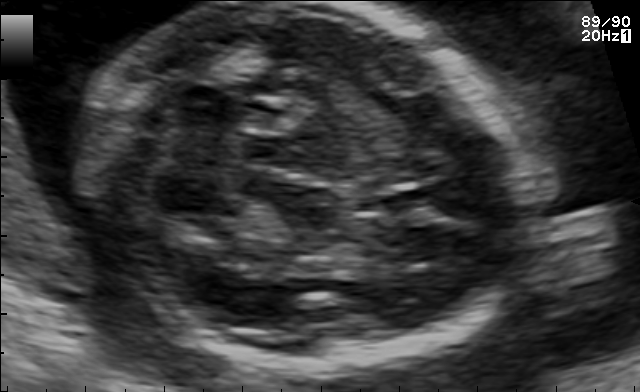
In this fetal brain, trans-cerebellum plane, give bounding boxes for the head outline, cavum septum pellucidum (CSP), and lateral ventricle (LV), where visible.

Head: [89,1,519,369]